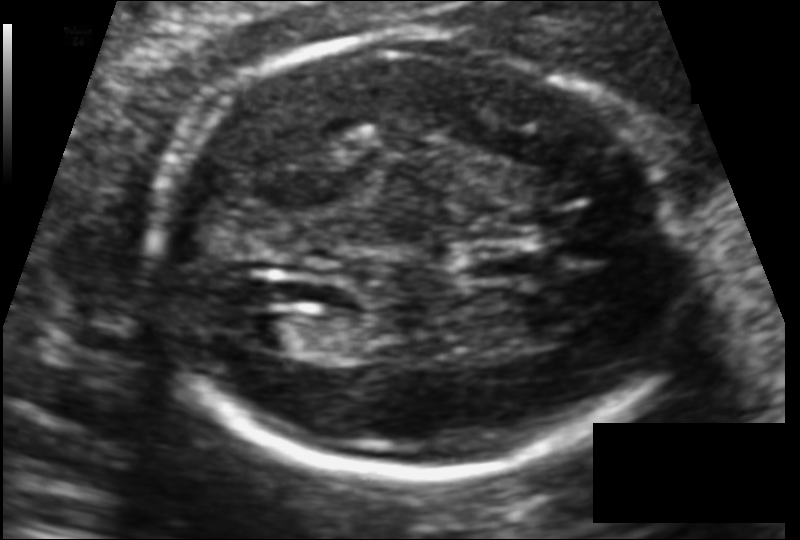
Fetal head ultrasound. Image width: 88.1 mm. Where is the cavum septum pellucidum?

CSP bounding box: [461,250,530,285]